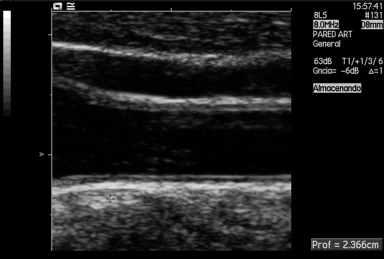
Classify this ultrasound image as one of these — fetal abdomen, fetal brain, fetal femur, fetal thorax, maternal cervix, or other. If it's fetal brain and one of the three standard brain planes (trans-thalamic, trans-cerebellum, trans-ventricular), name which.

Other